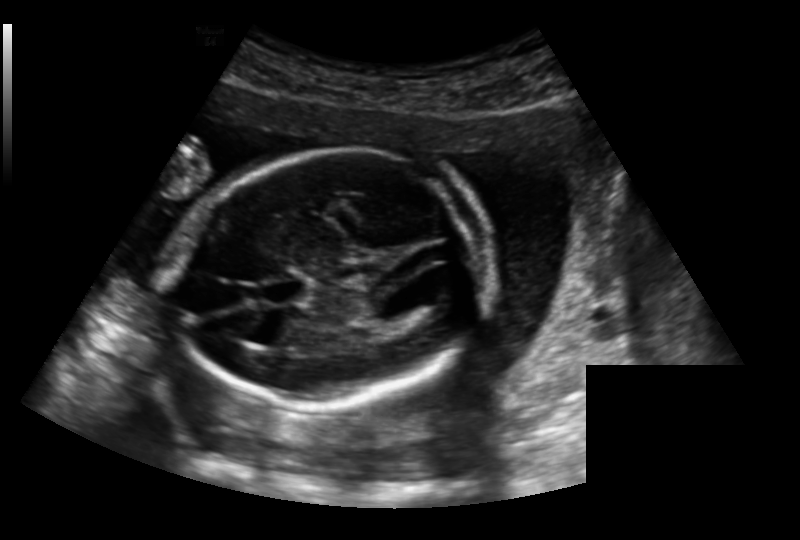
Estimate the fetal head circumference from this 2D ultrasound.

Head circumference: 171.8 mm (image width 152.5 mm).